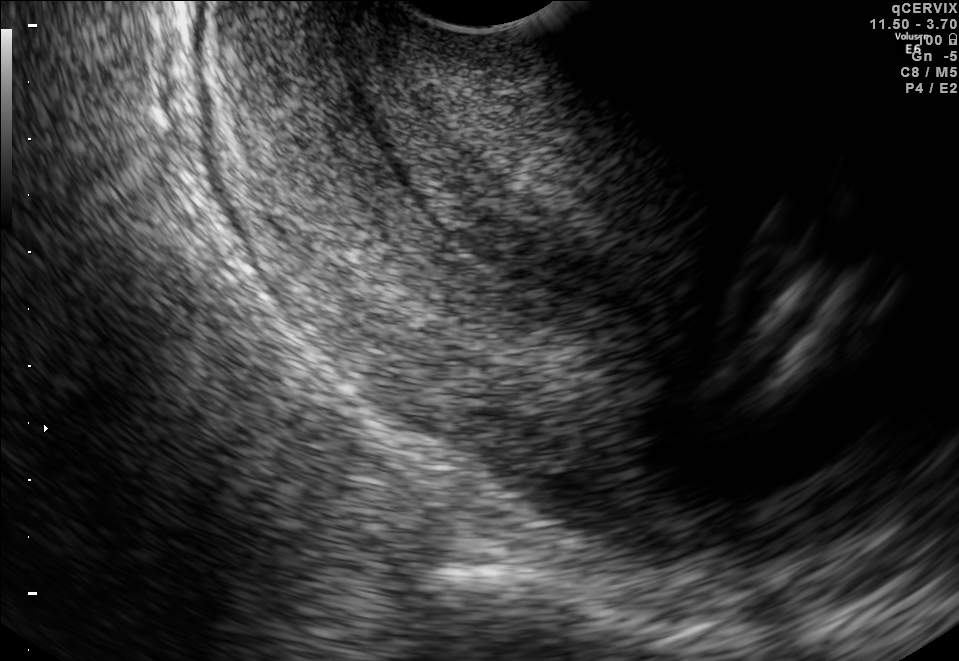
Classify this ultrasound image as one of these — fetal abdomen, fetal brain, fetal femur, fetal thorax, maternal cervix, or other. If it's fetal brain and one of the three standard brain planes (trans-thalamic, trans-cerebellum, trans-ventricular), name which.

Maternal cervix